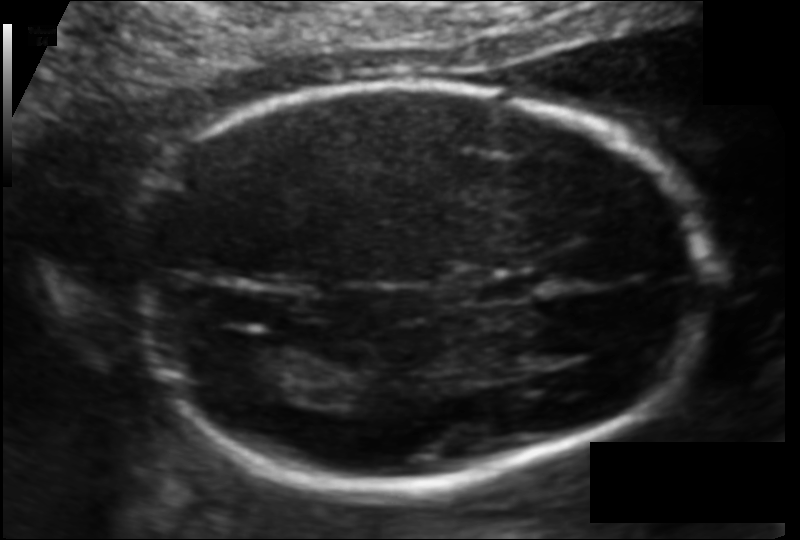
Estimate the fetal head circumference from this 2D ultrasound.

Head circumference: 172.3 mm (image width 87.4 mm).